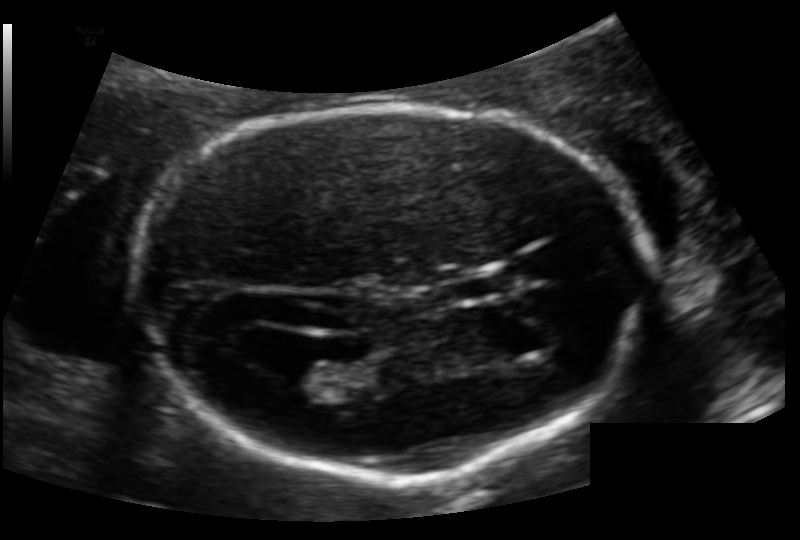
Fetal head ultrasound. Image width: 99.1 mm. Where is the fetal head?

Head bounding box: [148,106,646,480]